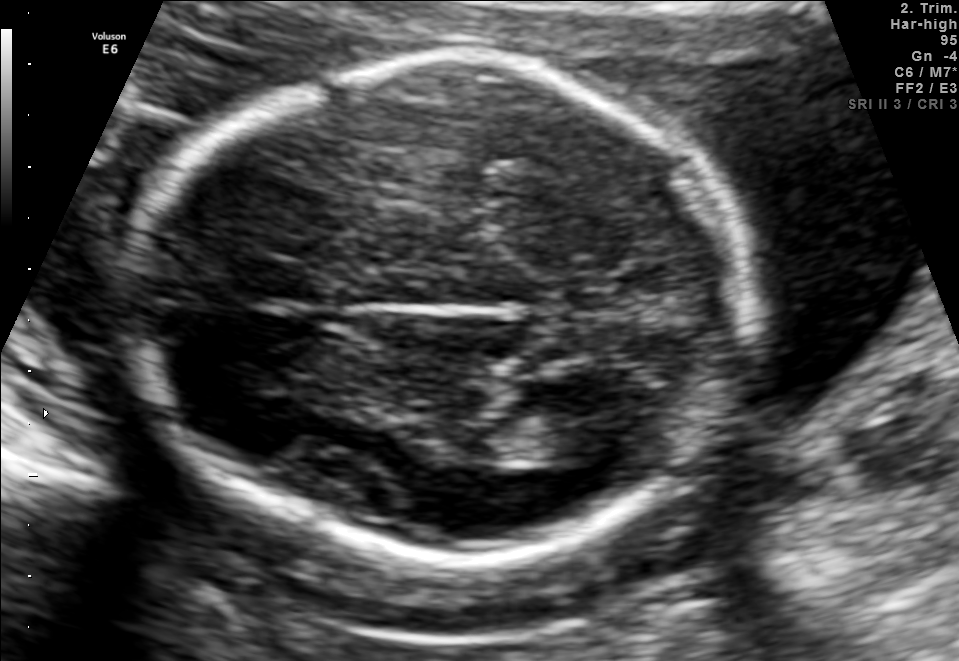
Classify this ultrasound image as one of these — fetal abdomen, fetal brain, fetal femur, fetal thorax, maternal cervix, or other. If it's fetal brain and one of the three standard brain planes (trans-thalamic, trans-cerebellum, trans-ventricular), name which.

Fetal brain (trans-thalamic plane)